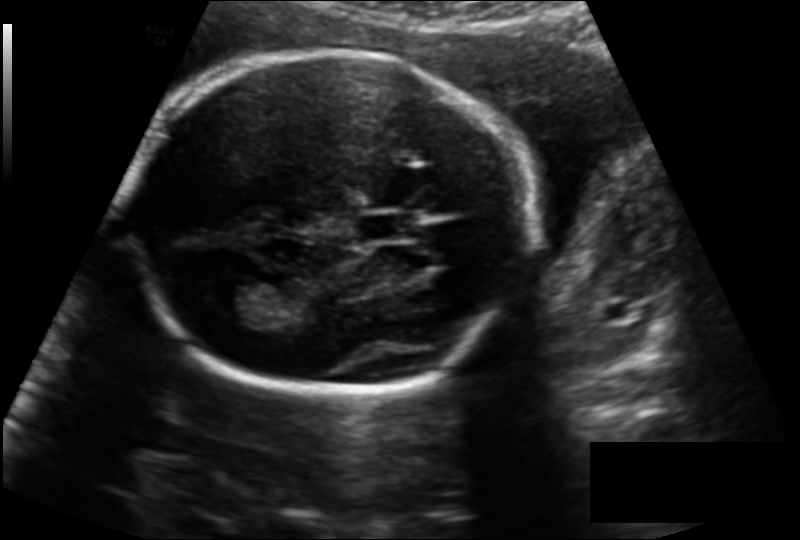
Fetal head ultrasound. Image width: 122.1 mm. Locate the fetal head and, if visible, the cavum septum pellucidum (CSP) and lateral ventricle (LV). Give bounding boxes as [x1,y1,x2,y2].

Head: [128,51,529,395]
CSP: [356,210,415,245]
Lateral ventricle: [201,269,264,323]